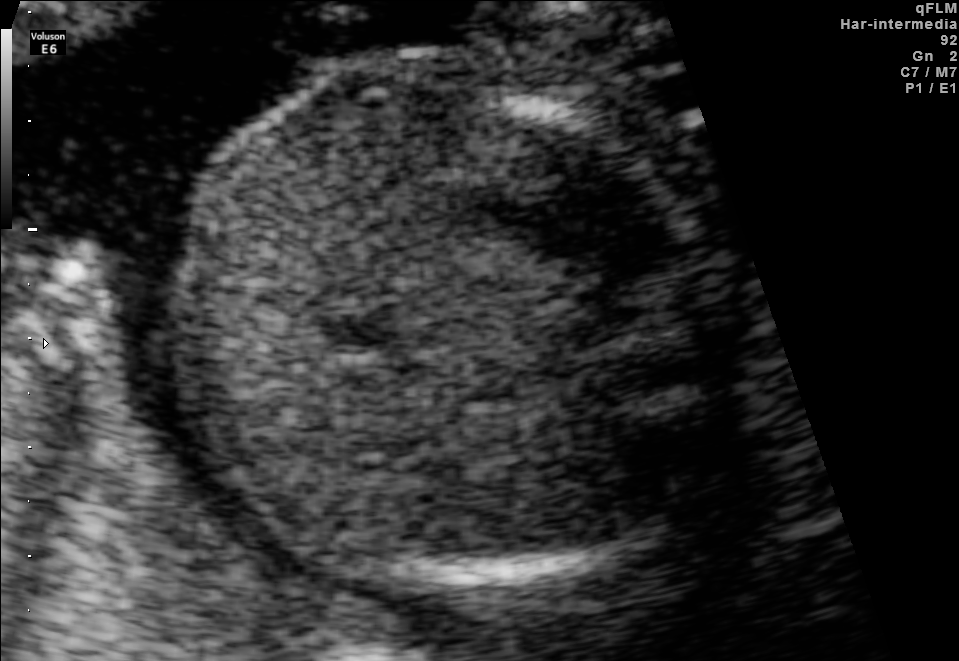
Identify the standard plane in this ultrasound image: fetal abdomen, fetal brain, fetal femur, fetal thorax, maternal cervix, or other. If it's fetal brain and one of the three standard brain planes (trans-thalamic, trans-cerebellum, trans-ventricular), name which.

Fetal abdomen